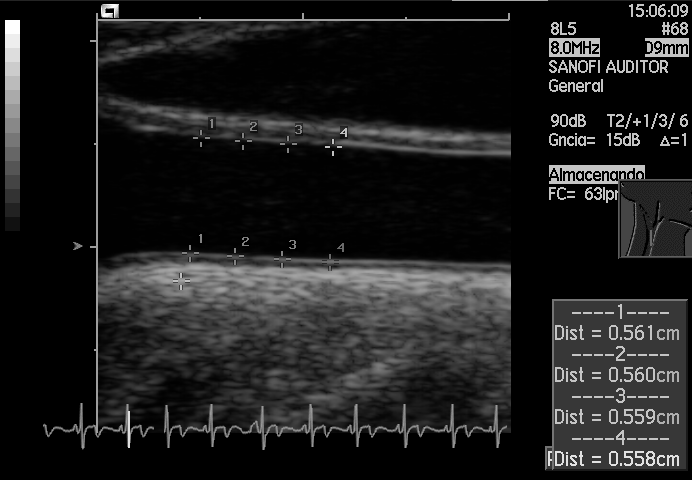
Which standard ultrasound plane is shown: fetal abdomen, fetal brain, fetal femur, fetal thorax, maternal cervix, or other? If it's fetal brain and one of the three standard brain planes (trans-thalamic, trans-cerebellum, trans-ventricular), name which.

Other